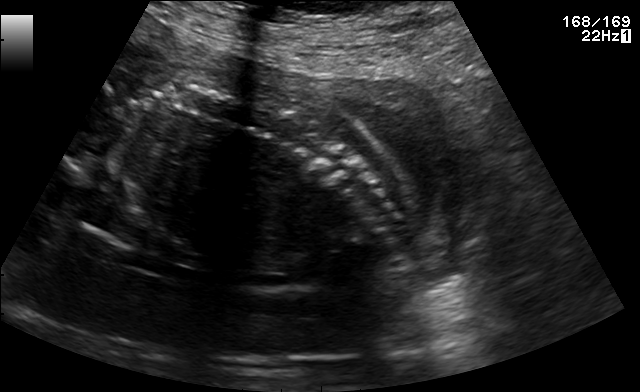
Identify the standard plane in this ultrasound image: fetal abdomen, fetal brain, fetal femur, fetal thorax, maternal cervix, or other. If it's fetal brain and one of the three standard brain planes (trans-thalamic, trans-cerebellum, trans-ventricular), name which.

Other